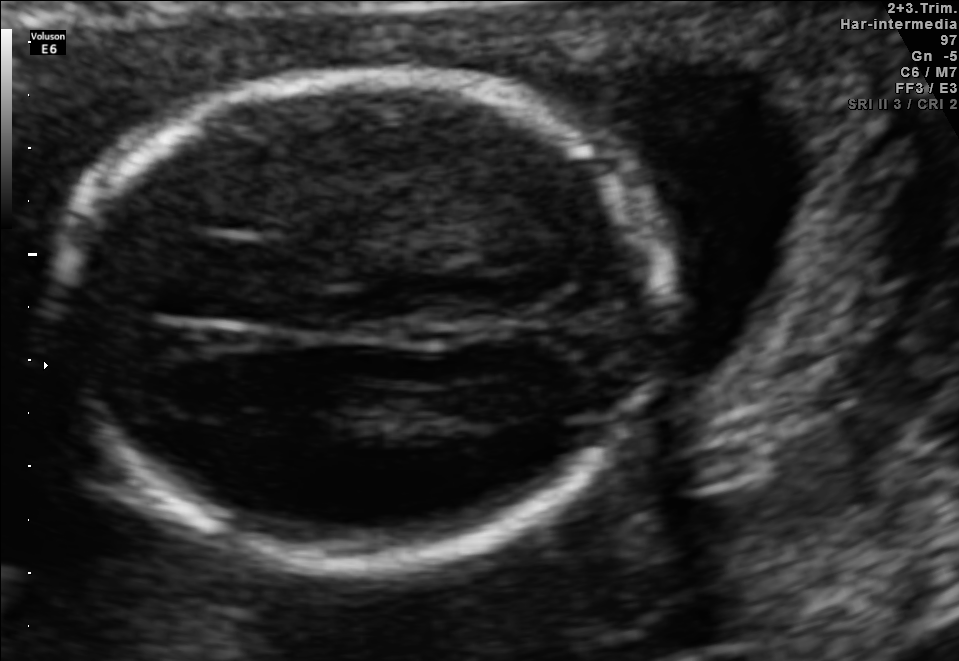
In this fetal brain, trans-thalamic plane, give the bounding box of the fetal head.

[57,77,662,556]